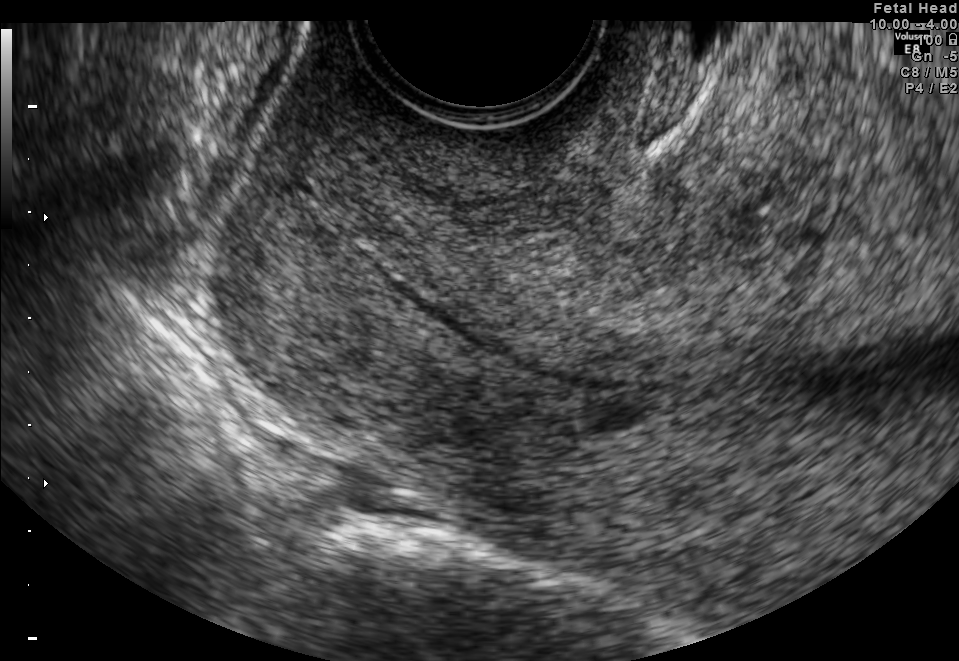
Classify this ultrasound image as one of these — fetal abdomen, fetal brain, fetal femur, fetal thorax, maternal cervix, or other. If it's fetal brain and one of the three standard brain planes (trans-thalamic, trans-cerebellum, trans-ventricular), name which.

Maternal cervix